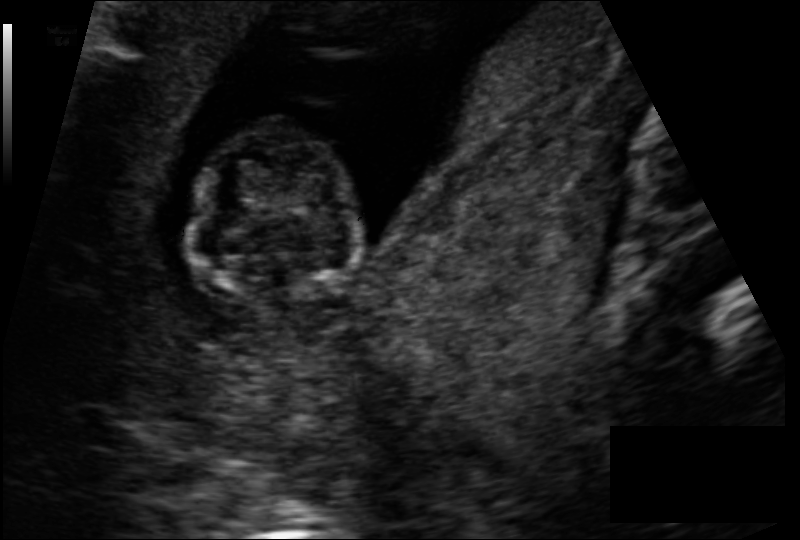
From this fetal ultrasound, estimate the head circumference (image width 90.4 mm).

Head circumference: 67.3 mm.